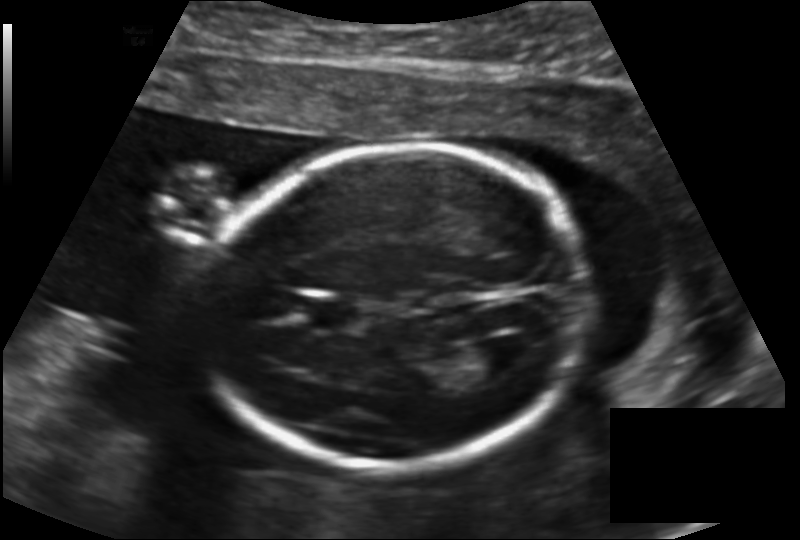
Measure the fetal head circumference shown in this ultrasound image. Image width: 117.6 mm.

Head circumference: 169.7 mm.